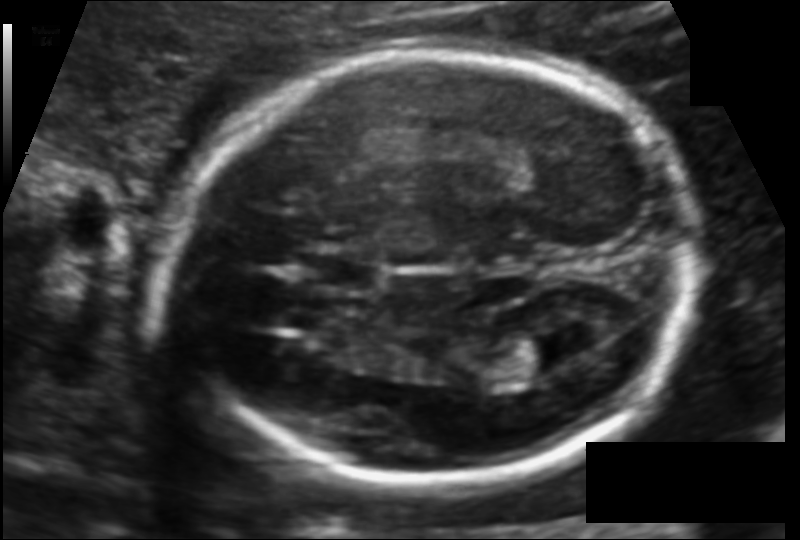
Fetal head ultrasound. Image width: 90.0 mm. Locate the lateral ventricle.

Lateral ventricle: [492,336,577,380]